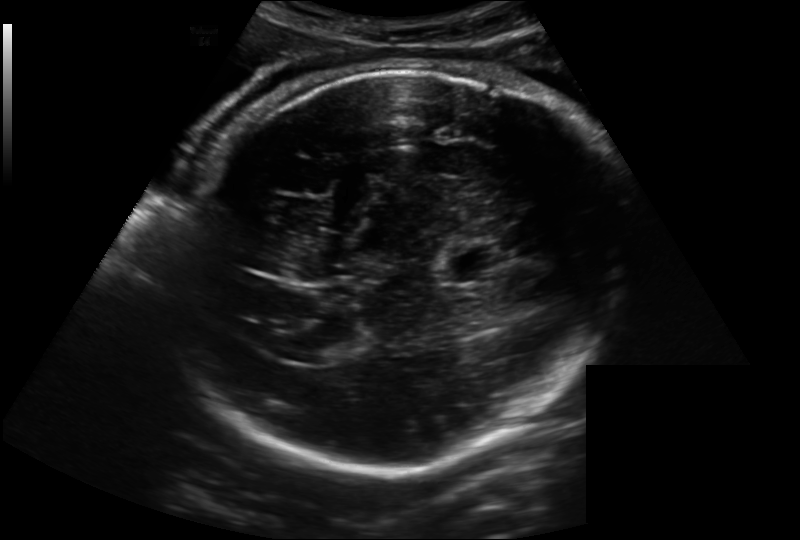
In this fetal head ultrasound, give the bounding box of the cavum septum pellucidum. Image width: 177.2 mm.

[441,240,506,288]